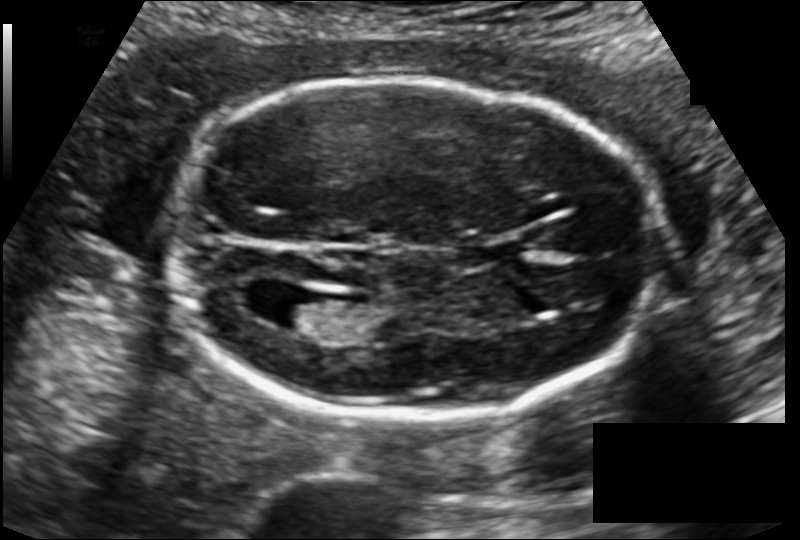
Fetal head ultrasound. Image width: 103.4 mm. Where is the lateral ventricle?

Lateral ventricle bounding box: [262,285,334,337]